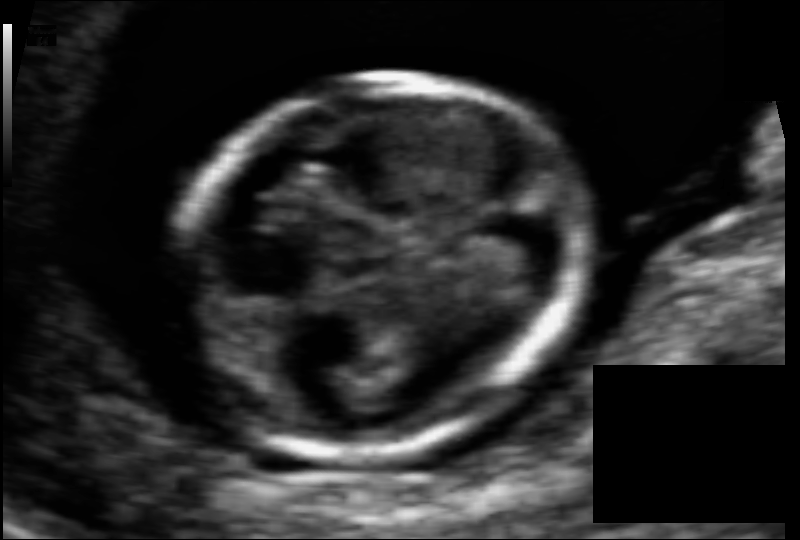
Fetal head ultrasound. Image width: 43.2 mm. Where is the fetal head?

Head bounding box: [173,74,583,458]